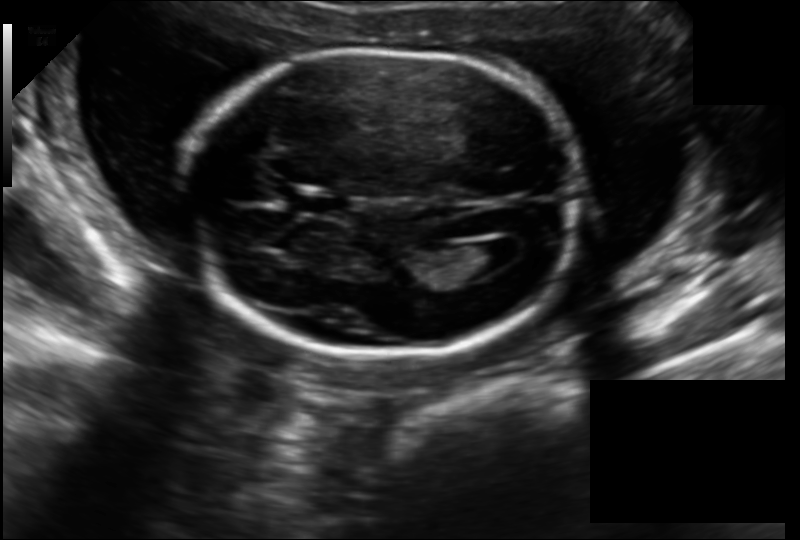
In this fetal head ultrasound, give bounding boxes for the head outline, cavum septum pellucidum (CSP), and lateral ventricle (LV), where visible. Image width: 125.8 mm.

Head: [182,47,581,359]
CSP: [290,191,351,218]
Lateral ventricle: [455,231,519,280]